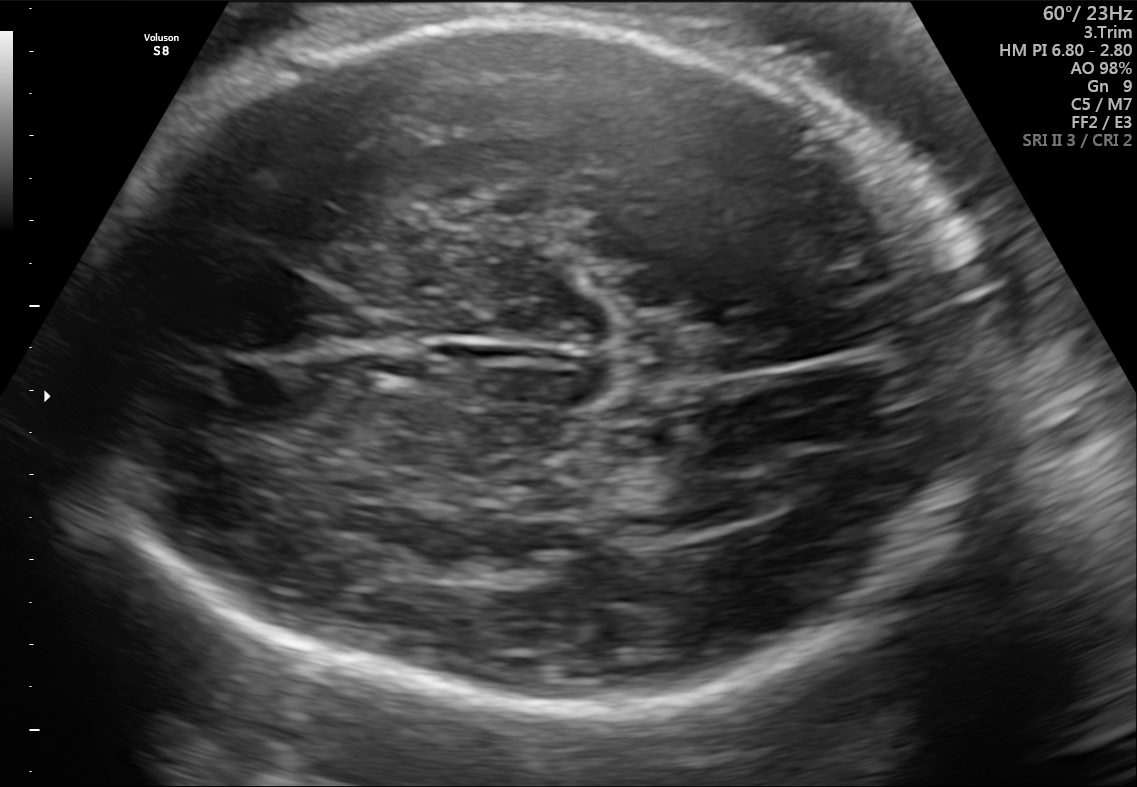
Fetal brain, trans-thalamic plane. Locate the fetal head and, if visible, the cavum septum pellucidum (CSP) and lateral ventricle (LV). Give bounding boxes as [x1,y1,x2,y2].

Head: [87,23,977,712]